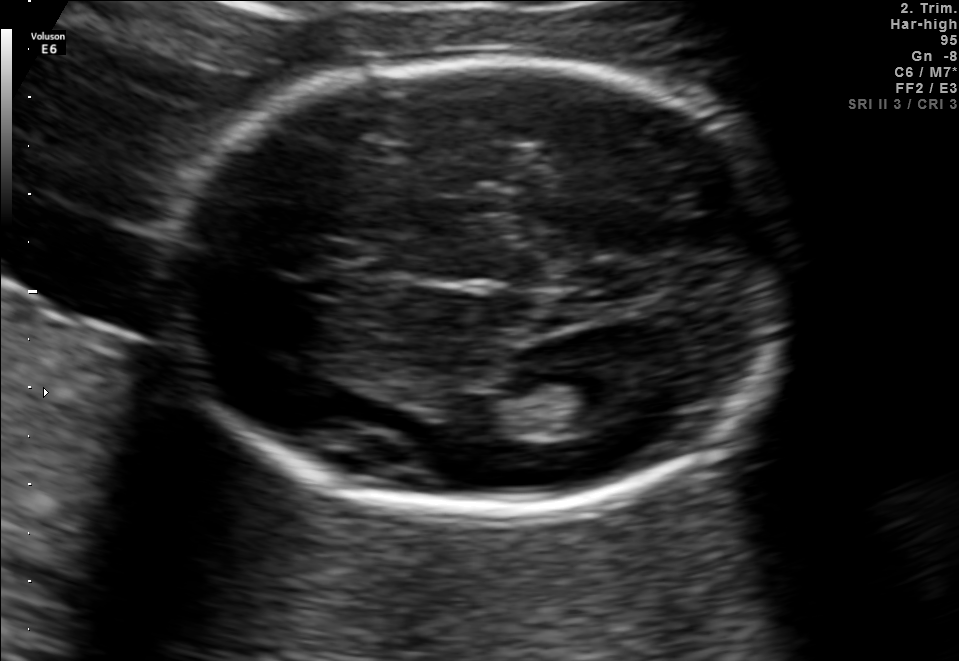
Fetal brain, trans-thalamic plane. Give [x1,y1,x2,y2] bounding boxes for each visible structure among: fetal head, CSP, LV.

Head: [161,58,792,513]
Lateral ventricle: [523,363,633,436]